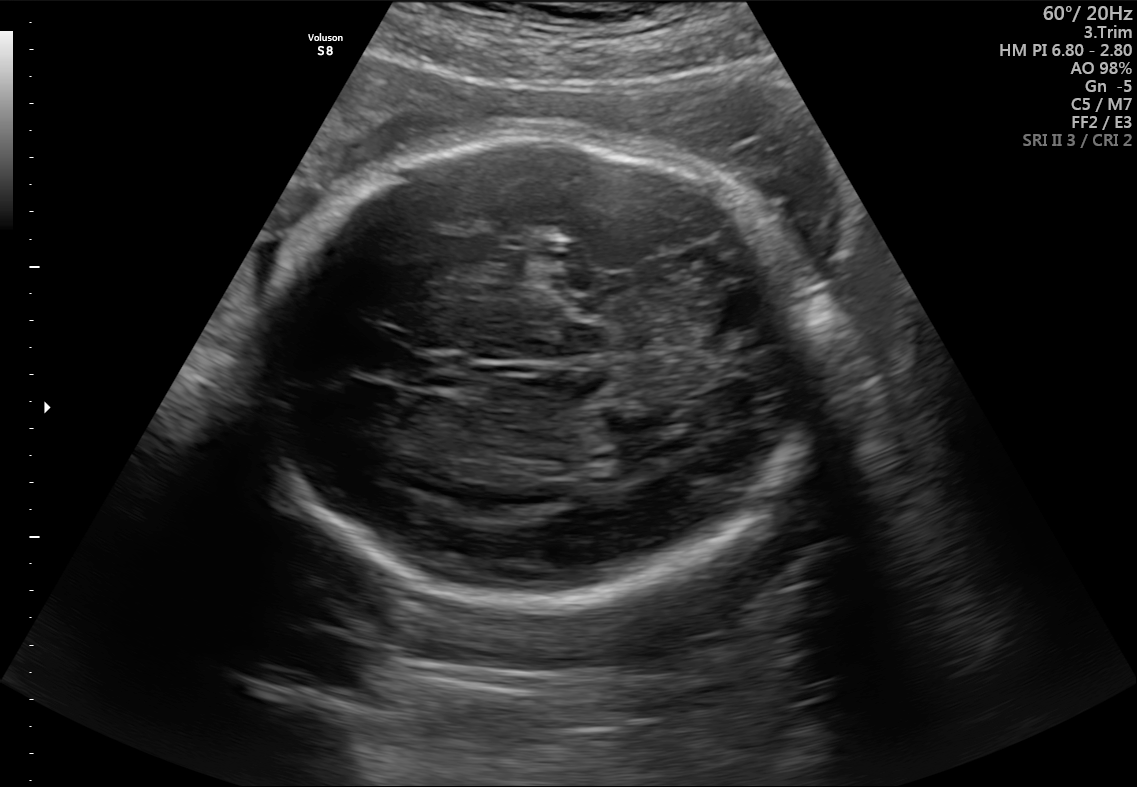
Fetal brain, trans-thalamic plane. Where is the cavum septum pellucidum?

CSP bounding box: [398,351,458,394]